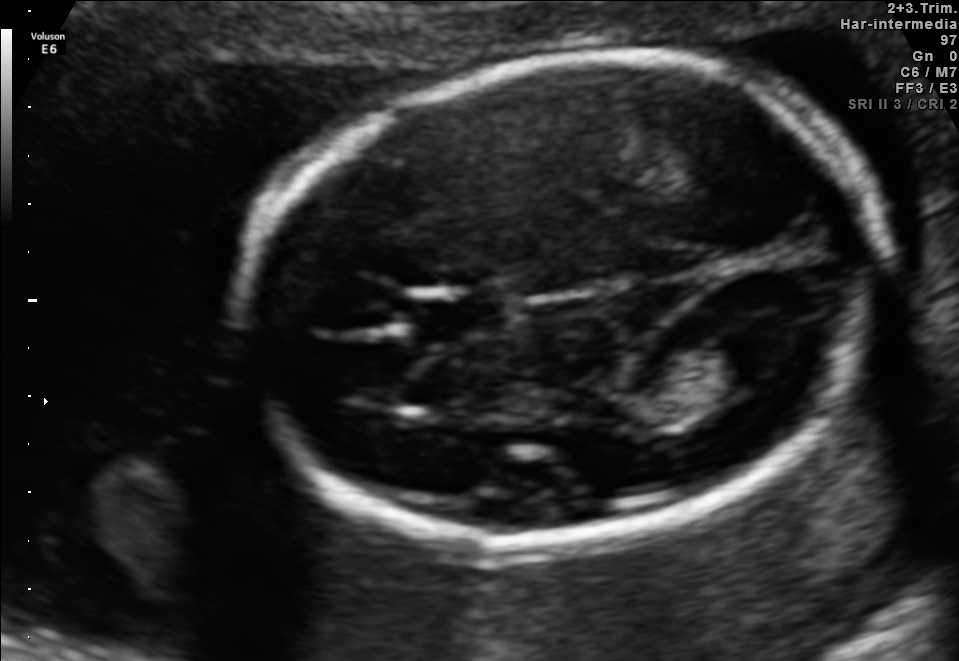
In this fetal brain, trans-ventricular plane, give the bounding box of the fetal head.

[235,49,896,564]